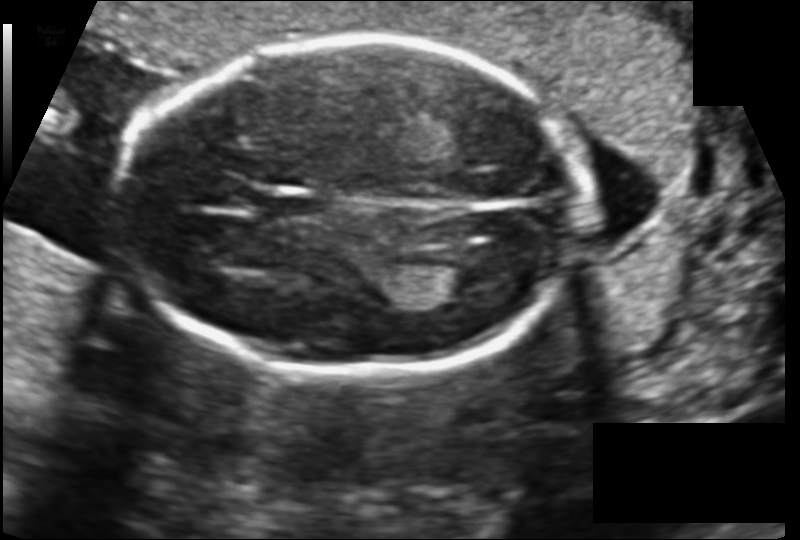
What is the fetal head circumference? Image width is 102.7 mm.

166.6 mm